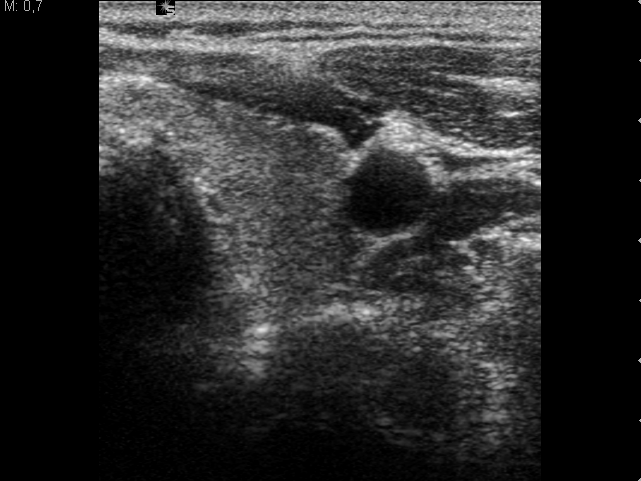
Identify the standard plane in this ultrasound image: fetal abdomen, fetal brain, fetal femur, fetal thorax, maternal cervix, or other. If it's fetal brain and one of the three standard brain planes (trans-thalamic, trans-cerebellum, trans-ventricular), name which.

Other